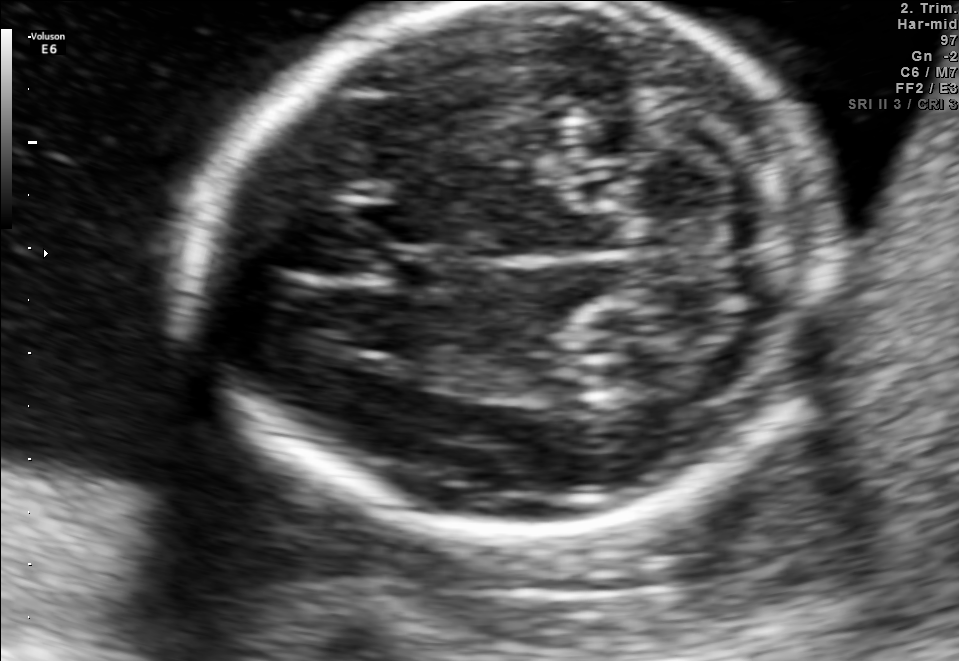
In this fetal brain, trans-cerebellum plane, give the bounding box of the cavum septum pellucidum.

[380,251,451,291]